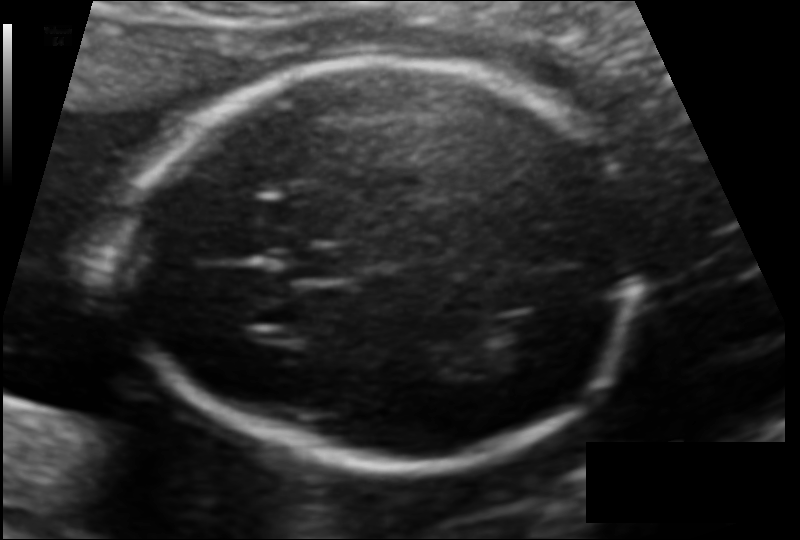
In this fetal head ultrasound, give bounding boxes for the head outline, cavum septum pellucidum (CSP), and lateral ventricle (LV), where visible. Image width: 92.5 mm.

Head: [126,58,641,464]
CSP: [279,247,351,282]